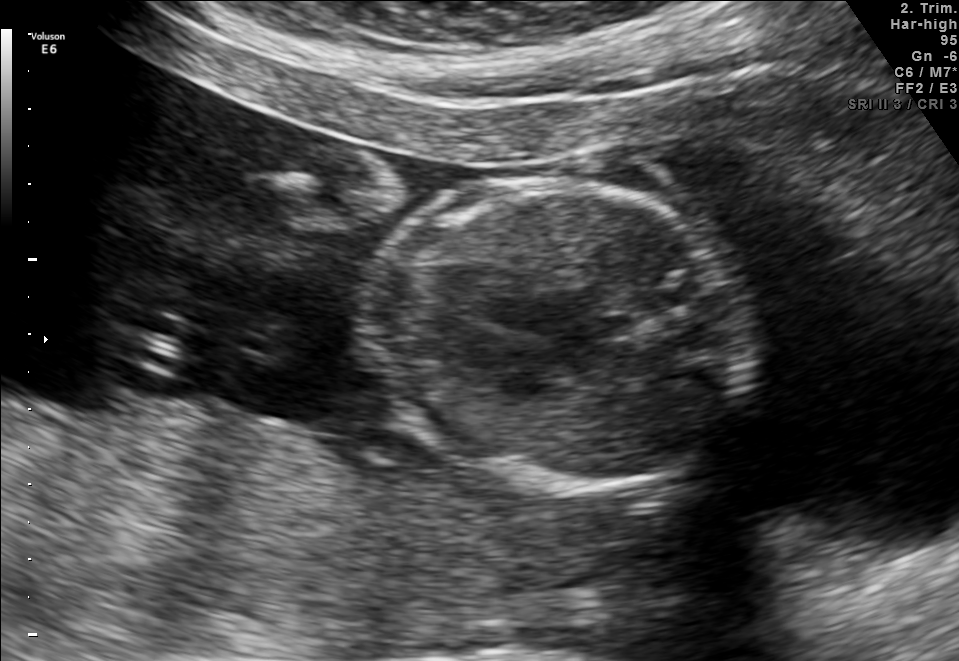
Classify this ultrasound image as one of these — fetal abdomen, fetal brain, fetal femur, fetal thorax, maternal cervix, or other. If it's fetal brain and one of the three standard brain planes (trans-thalamic, trans-cerebellum, trans-ventricular), name which.

Fetal thorax